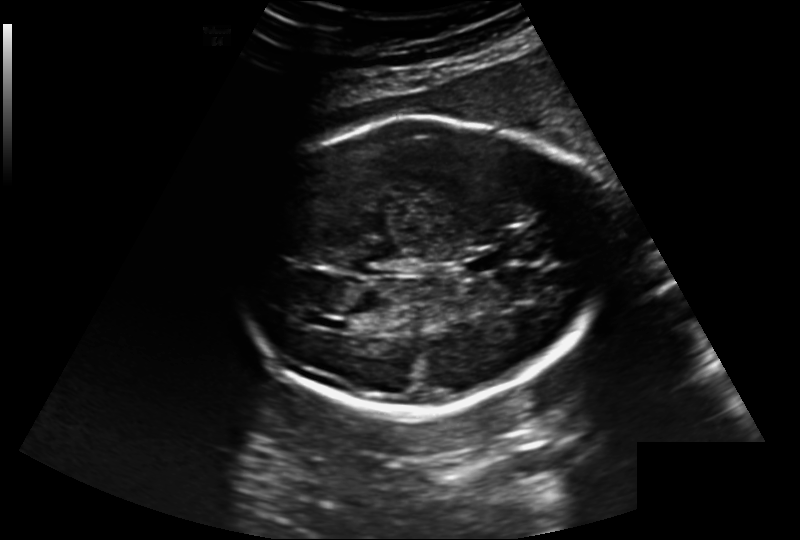
In this fetal head ultrasound, give the bounding box of the lateral ventricle. Image width: 175.6 mm.

[315,314,351,334]